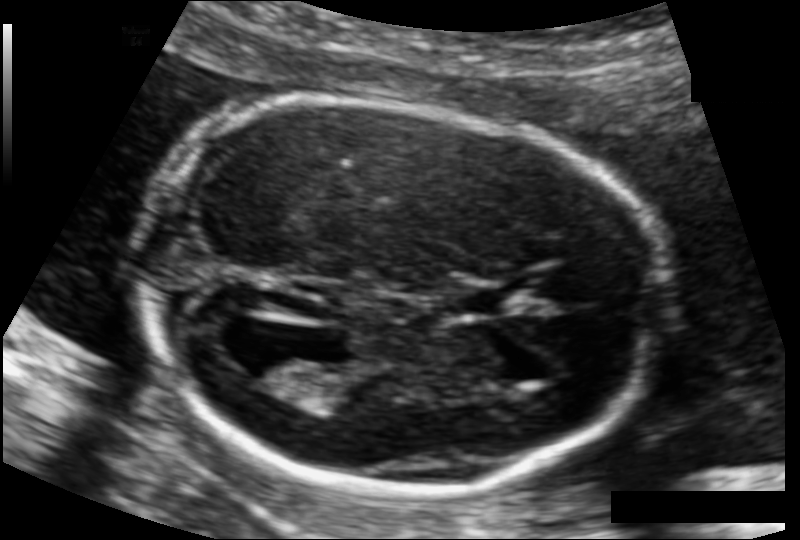
In this fetal head ultrasound, give the bounding box of the lateral ventricle. Image width: 85.7 mm.

[226,337,308,402]